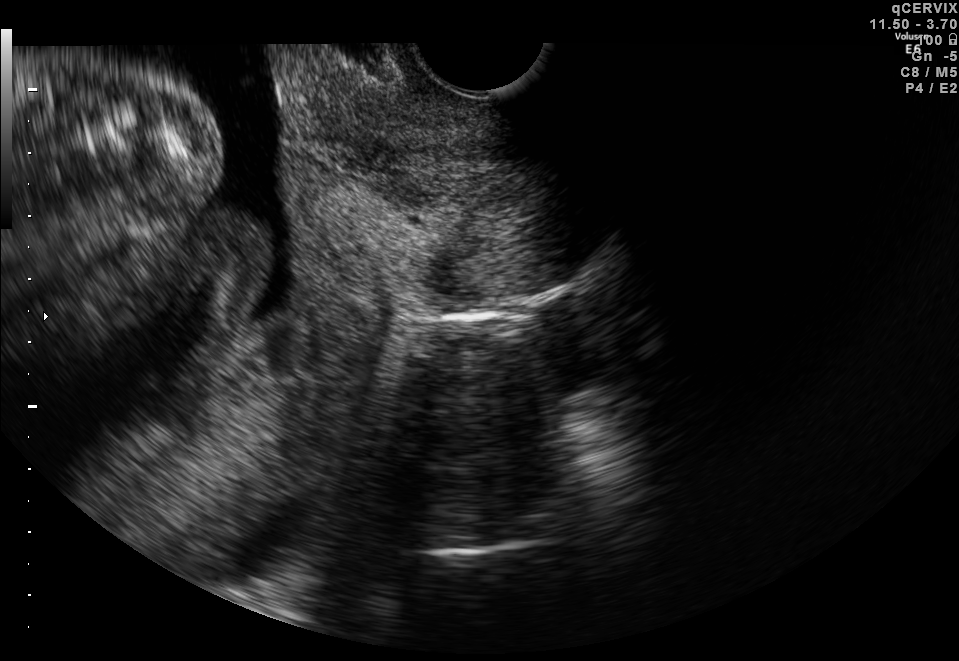
Which standard ultrasound plane is shown: fetal abdomen, fetal brain, fetal femur, fetal thorax, maternal cervix, or other? If it's fetal brain and one of the three standard brain planes (trans-thalamic, trans-cerebellum, trans-ventricular), name which.

Maternal cervix